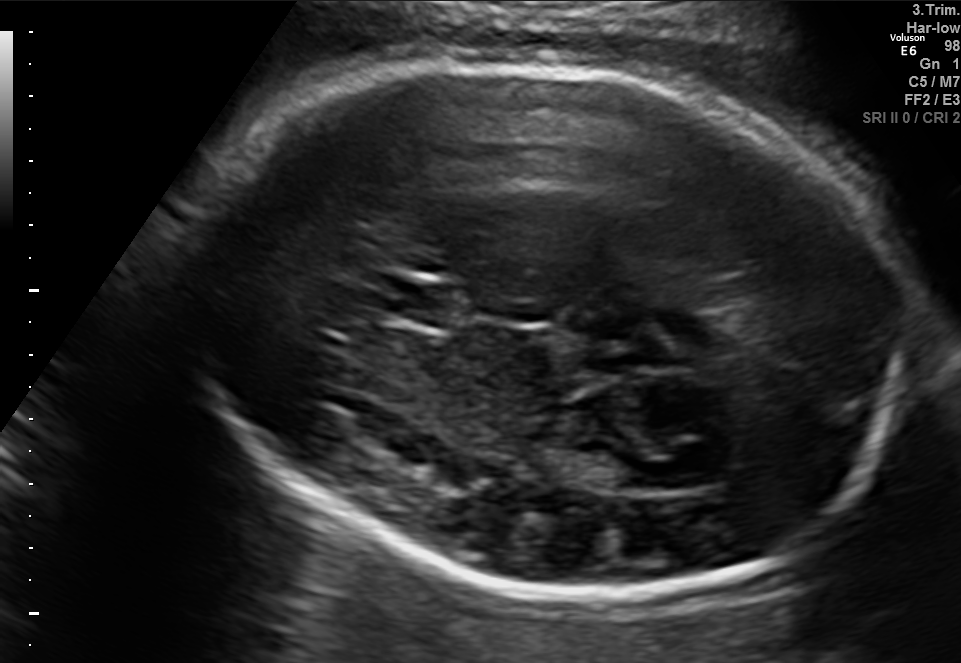
Fetal brain, trans-thalamic plane. Where is the fetal head?

Head bounding box: [178,62,927,593]